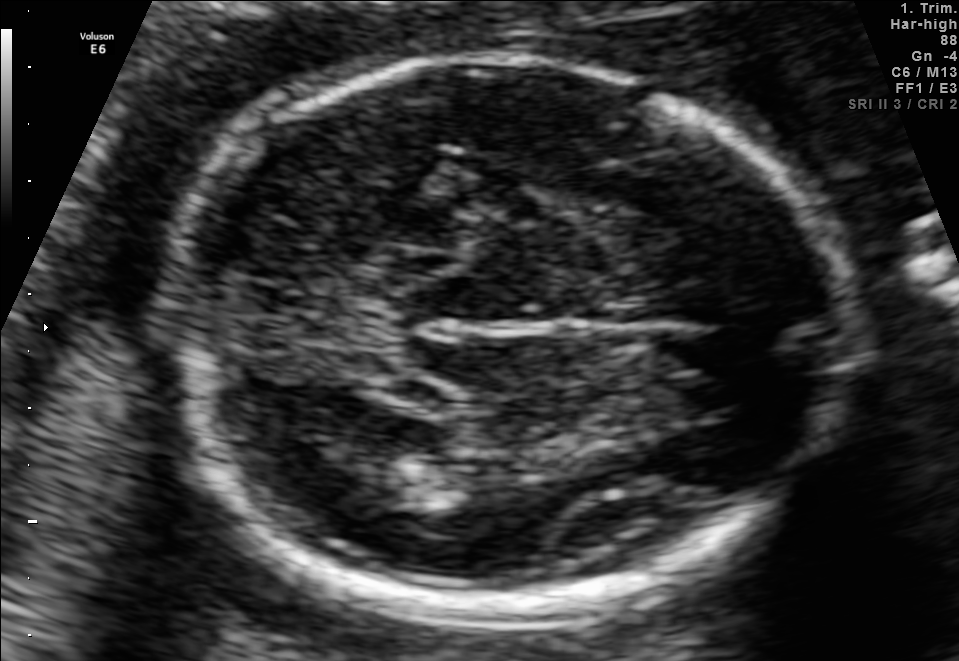
Fetal brain, trans-thalamic plane. Locate the fetal head and, if visible, the cavum septum pellucidum (CSP) and lateral ventricle (LV). Give bounding boxes as [x1,y1,x2,y2].

Head: [164,58,853,613]